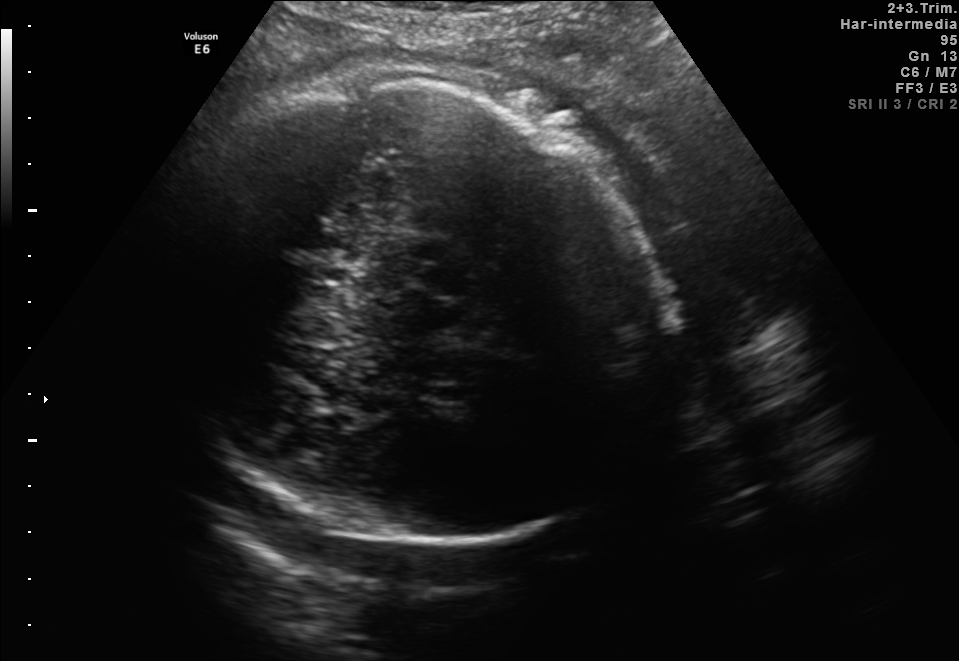
Fetal brain, trans-thalamic plane. Locate the fetal head and, if visible, the cavum septum pellucidum (CSP) and lateral ventricle (LV). Give bounding boxes as [x1,y1,x2,y2].

Head: [140,83,677,542]